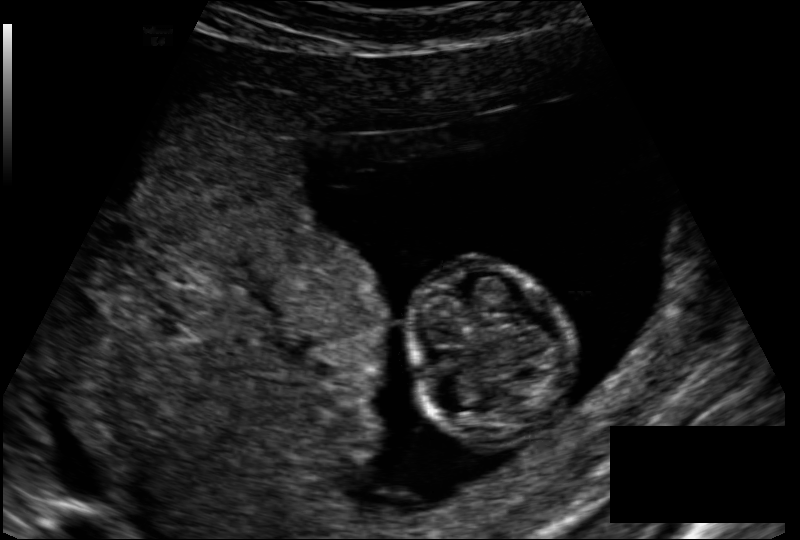
From this fetal ultrasound, estimate the head circumference (image width 102.1 mm).

Head circumference: 72.7 mm.